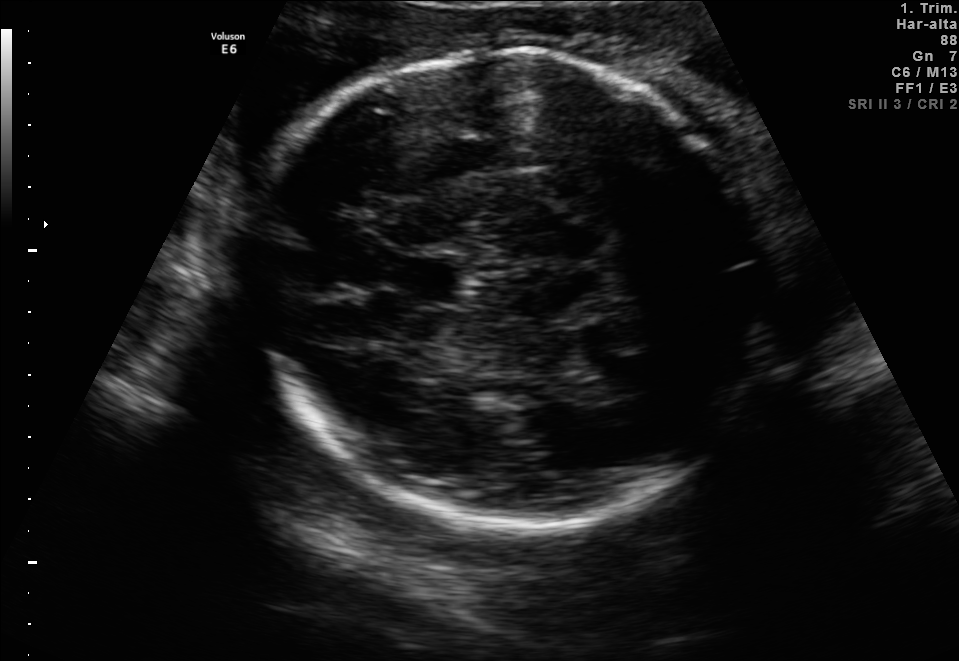
Fetal brain, trans-thalamic plane. Locate the cavum septum pellucidum.

CSP: [399,256,460,303]